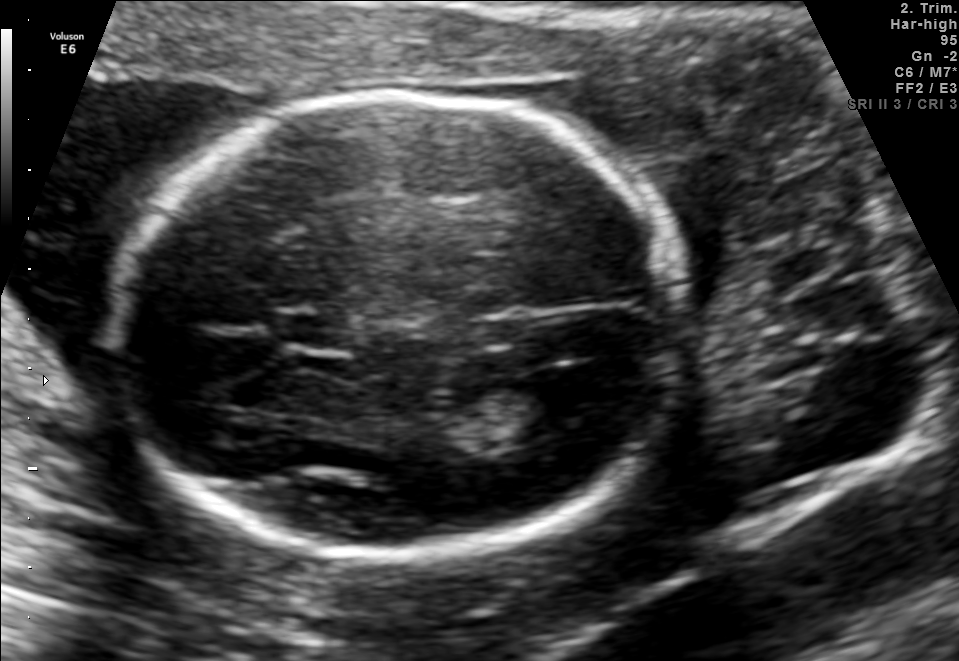
Fetal brain, trans-ventricular plane. Where is the fetal head?

Head bounding box: [103,86,700,567]